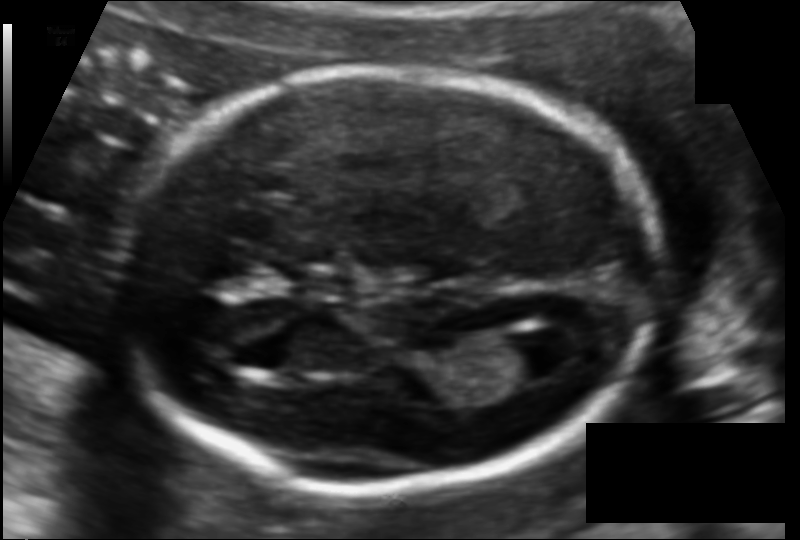
Estimate the fetal head circumference from this 2D ultrasound.

Head circumference: 165.3 mm (image width 85.9 mm).